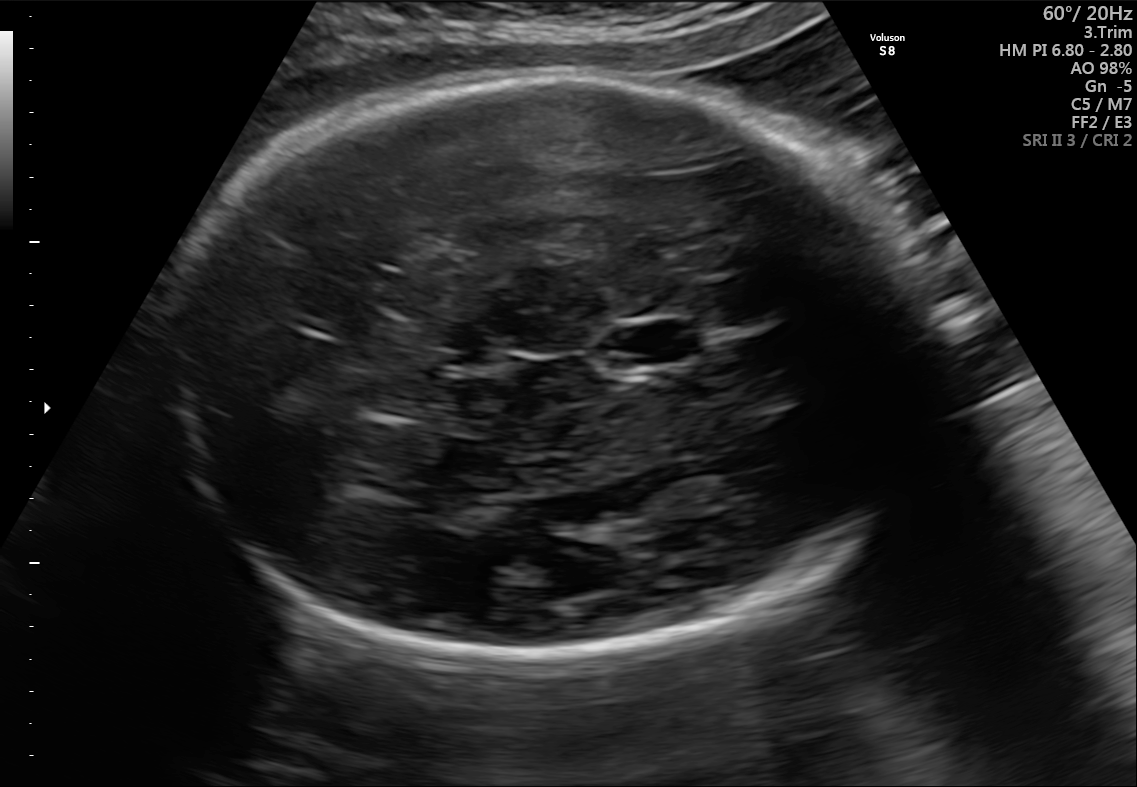
In this fetal brain, trans-thalamic plane, give bounding boxes for the head outline, cavum septum pellucidum (CSP), and lateral ventricle (LV), where visible.

Head: [155,74,944,663]
CSP: [609,317,702,369]